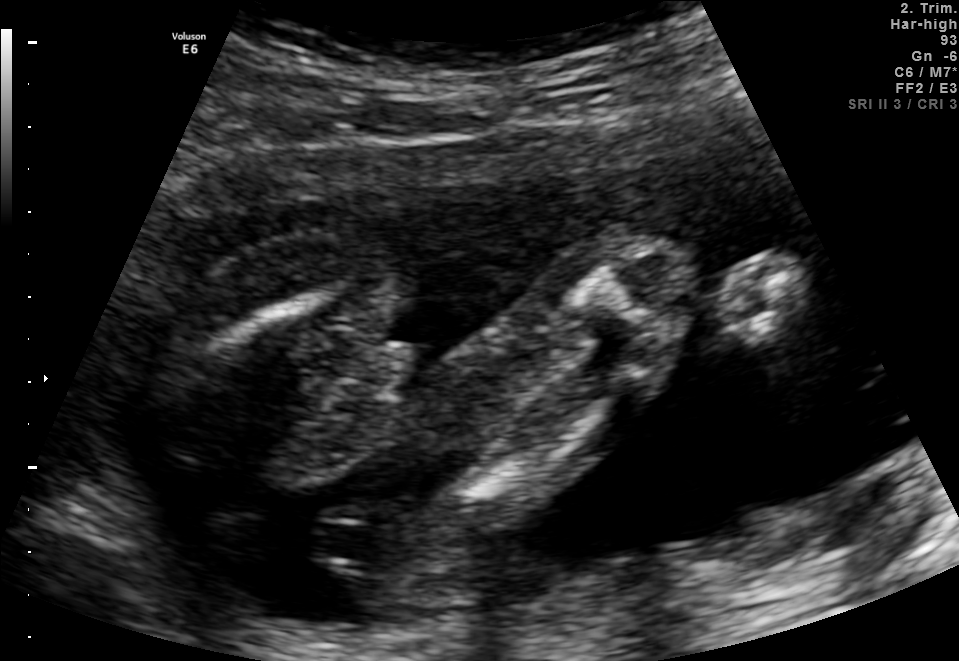
Classify this ultrasound image as one of these — fetal abdomen, fetal brain, fetal femur, fetal thorax, maternal cervix, or other. If it's fetal brain and one of the three standard brain planes (trans-thalamic, trans-cerebellum, trans-ventricular), name which.

Other